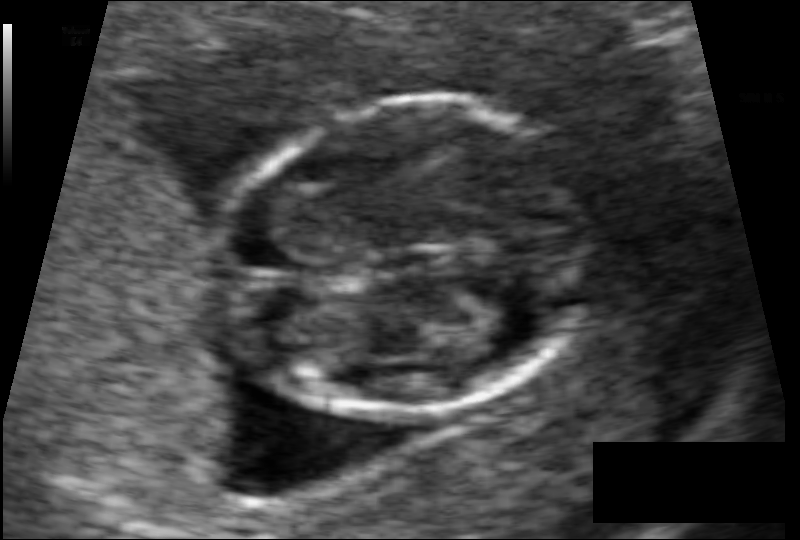
From this fetal ultrasound, estimate the head circumference (image width 48.9 mm).

Head circumference: 69.5 mm.